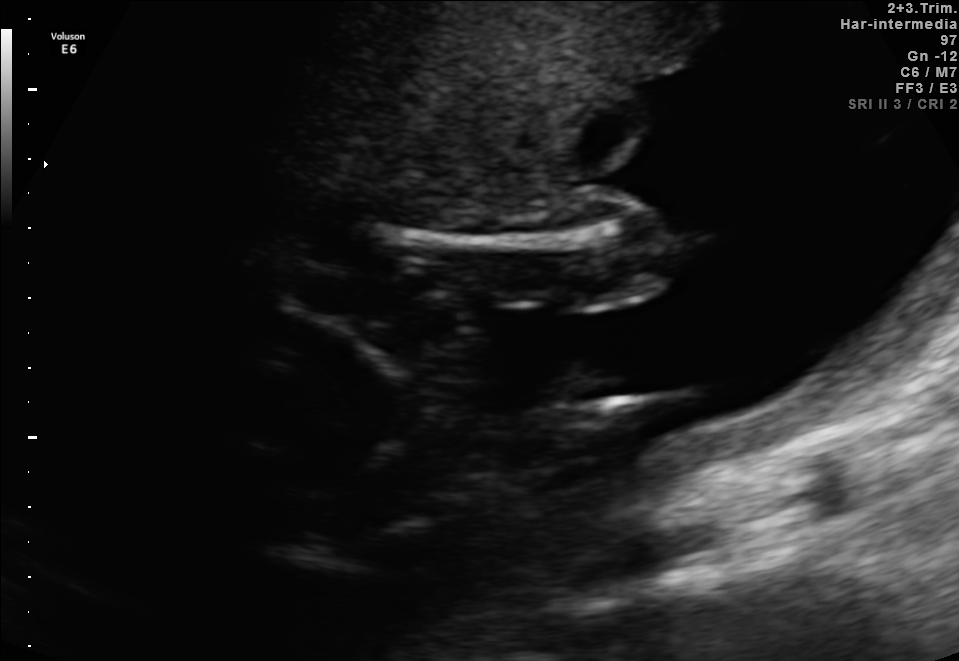
Classify this ultrasound image as one of these — fetal abdomen, fetal brain, fetal femur, fetal thorax, maternal cervix, or other. If it's fetal brain and one of the three standard brain planes (trans-thalamic, trans-cerebellum, trans-ventricular), name which.

Fetal femur